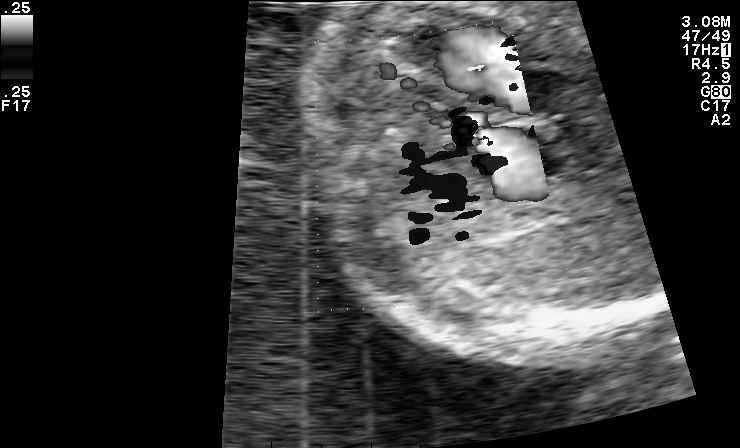
Which standard ultrasound plane is shown: fetal abdomen, fetal brain, fetal femur, fetal thorax, maternal cervix, or other? If it's fetal brain and one of the three standard brain planes (trans-thalamic, trans-cerebellum, trans-ventricular), name which.

Other